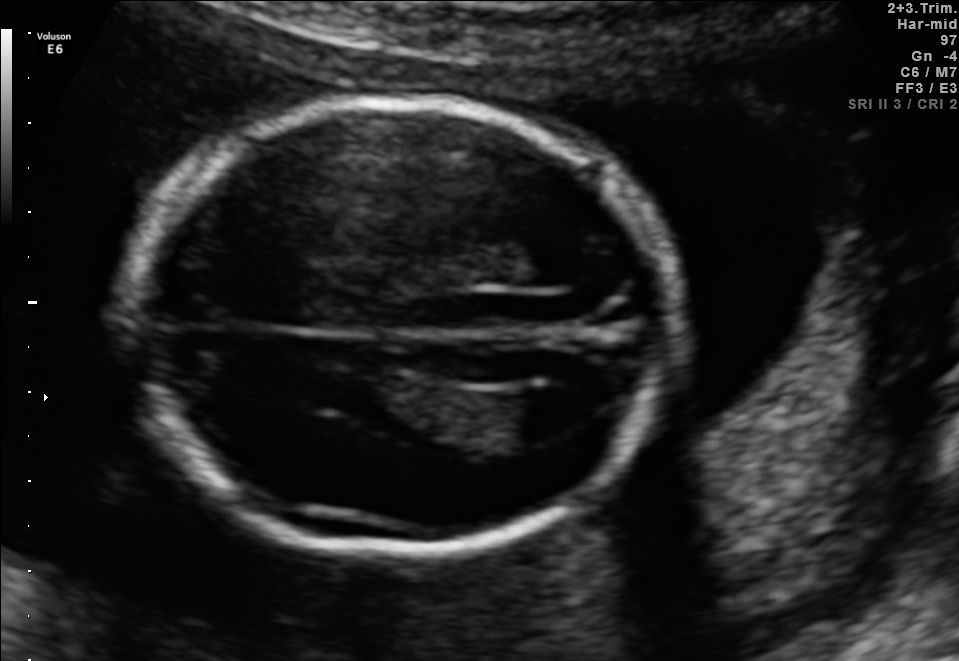
Fetal brain, trans-ventricular plane. Locate the fetal head.

Head: [106,90,699,569]